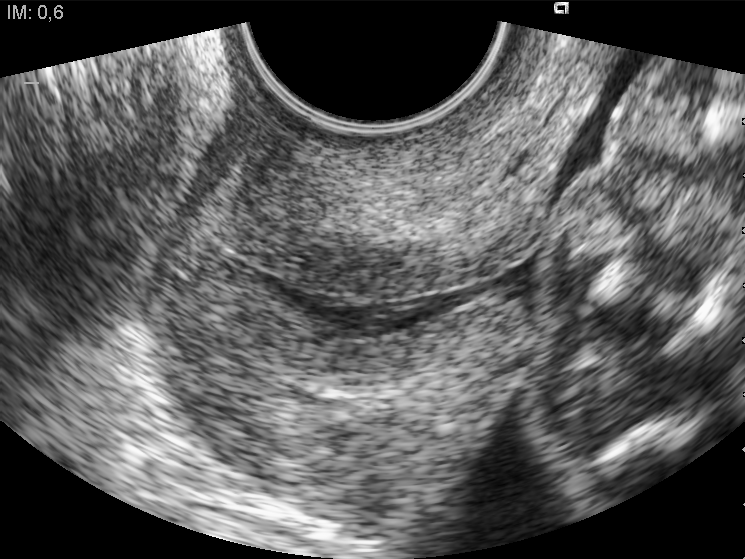
This is a 2D ultrasound frame. Does it show fetal abdomen, fetal brain, fetal femur, fetal thorax, maternal cervix, or other? If it's fetal brain and one of the three standard brain planes (trans-thalamic, trans-cerebellum, trans-ventricular), name which.

Maternal cervix